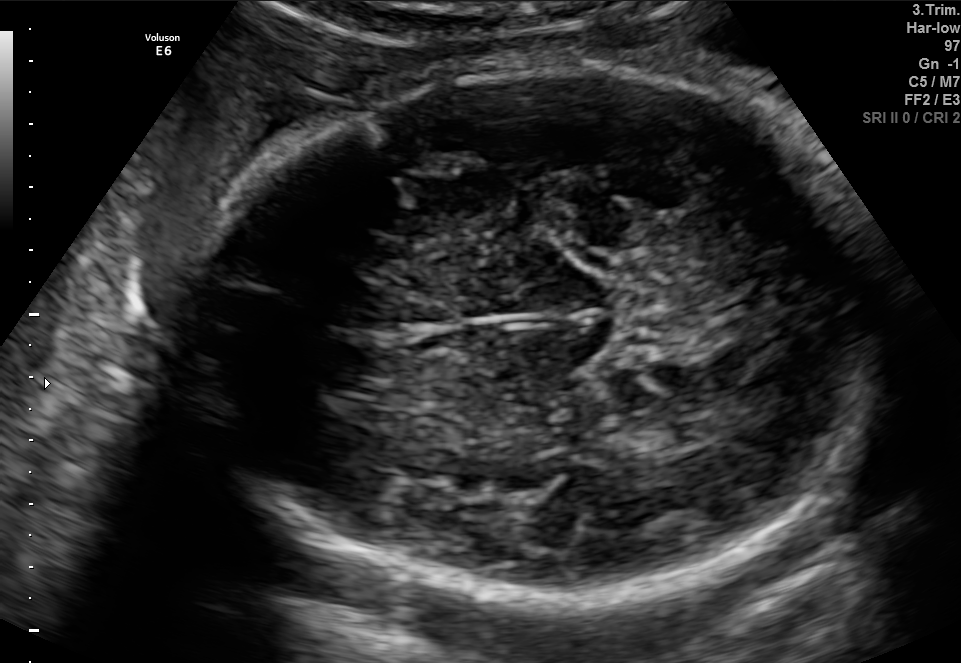
In this fetal brain, trans-thalamic plane, give bounding boxes for the head outline, cavum septum pellucidum (CSP), and lateral ventricle (LV), where visible.

Head: [182,60,875,597]